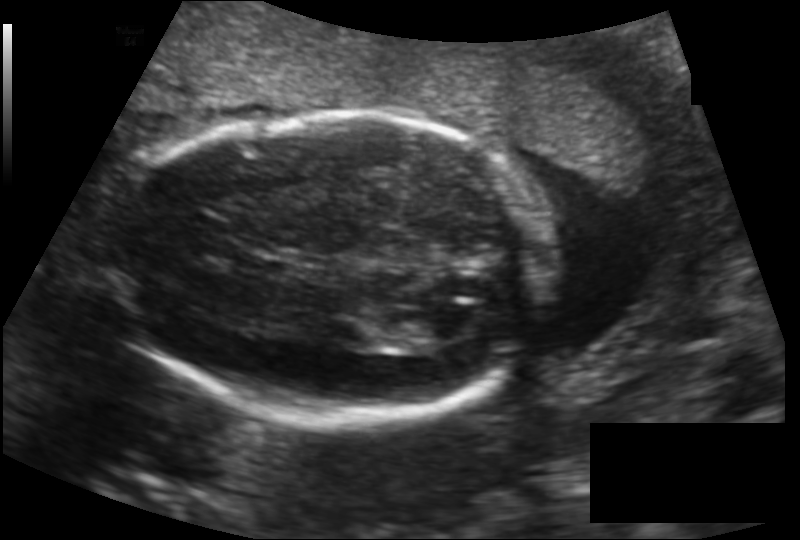
Measure the fetal head circumference shown in this ultrasound image. Image width: 116.6 mm.

Head circumference: 178.3 mm.